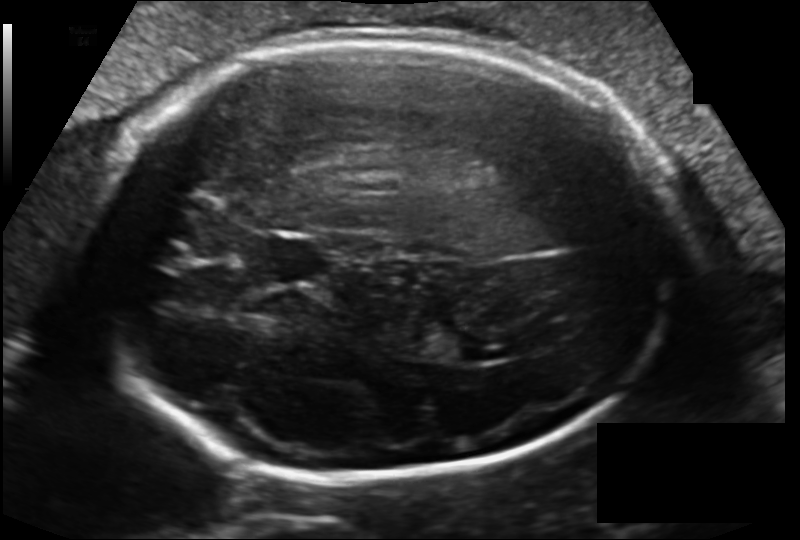
Fetal head ultrasound. Image width: 129.6 mm. Give [x1,y1,x2,y2] bounding boxes for each visible structure among: fetal head, CSP, LV.

Head: [90,36,677,478]
CSP: [246,230,331,288]